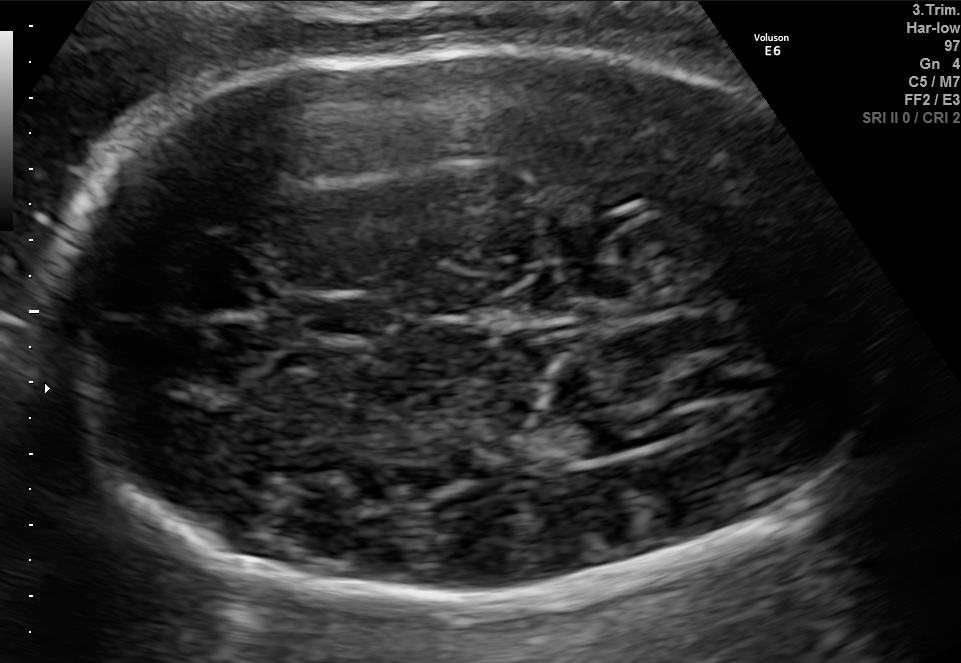
Fetal brain, trans-thalamic plane. Give [x1,y1,x2,y2] bounding boxes for each visible structure among: fetal head, CSP, LV.

Head: [39,46,870,589]
CSP: [296,299,389,335]
Lateral ventricle: [532,408,649,470]